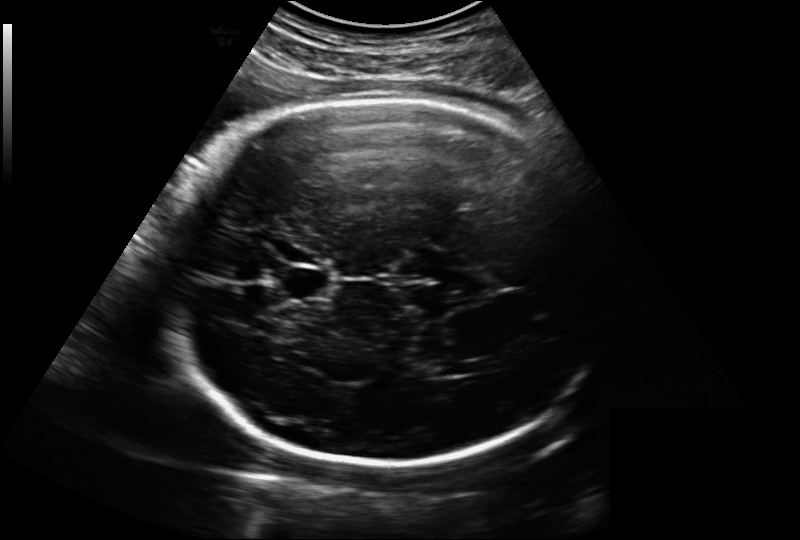
Fetal head ultrasound. Image width: 176.5 mm. Locate the fetal head.

Head: [156,97,614,464]